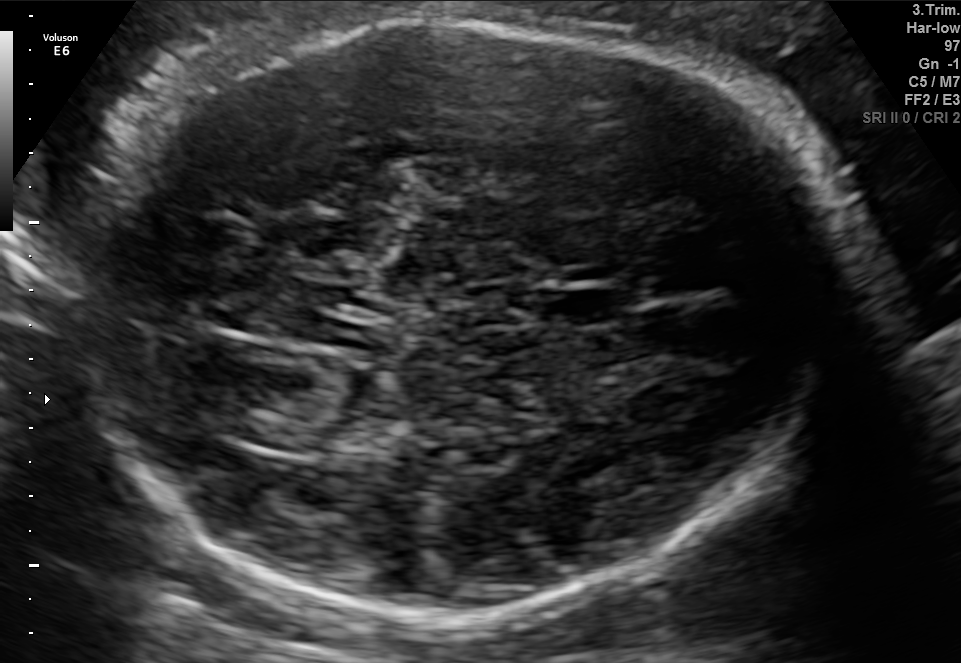
Fetal brain, trans-thalamic plane. Locate the fetal head and, if visible, the cavum septum pellucidum (CSP) and lateral ventricle (LV). Give bounding boxes as [x1,y1,x2,y2].

Head: [82,16,835,619]
CSP: [537,287,624,326]
Lateral ventricle: [232,405,322,456]